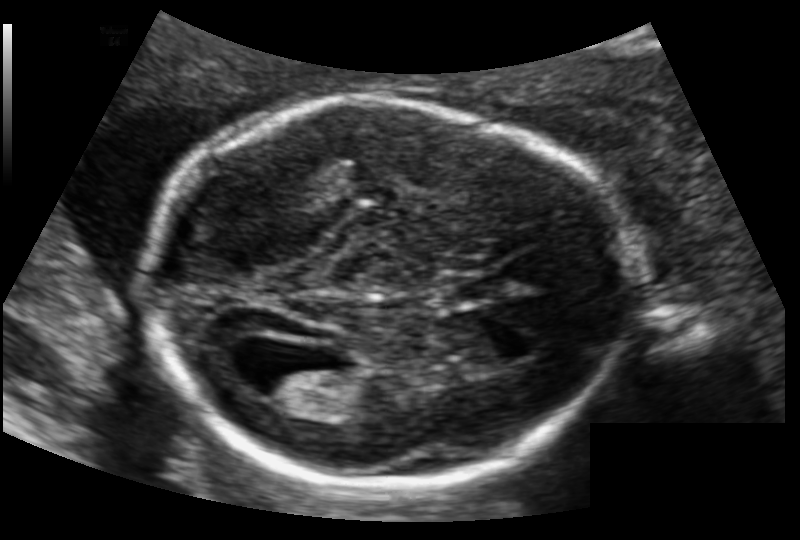
In this fetal head ultrasound, give bounding boxes for the head outline, cavum septum pellucidum (CSP), and lateral ventricle (LV), where visible. Image width: 100.7 mm.

Head: [143,98,621,489]
CSP: [450,273,506,303]
Lateral ventricle: [242,345,327,415]